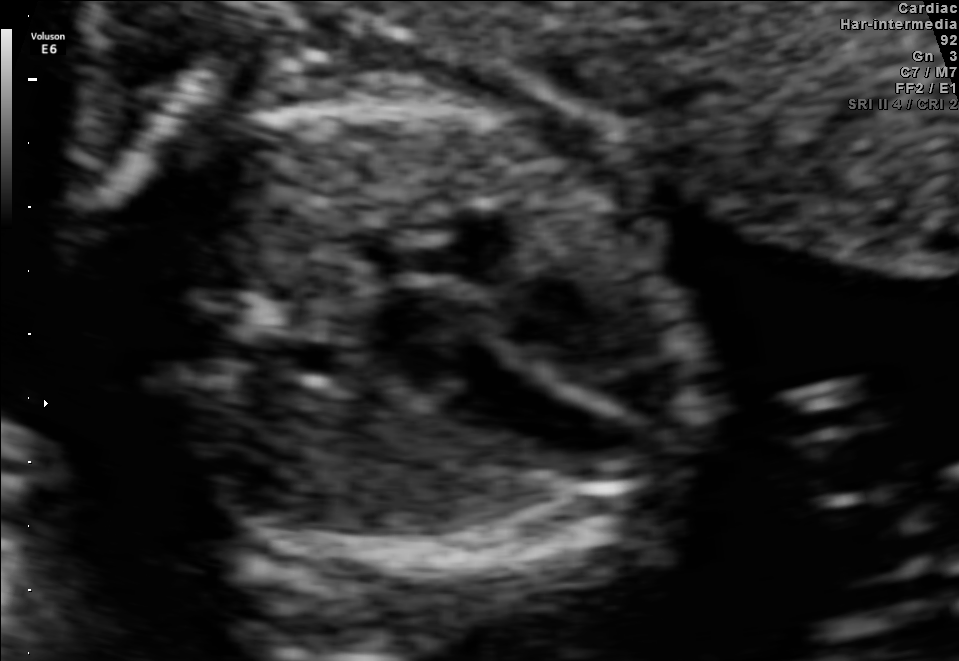
This is a 2D ultrasound frame. Does it show fetal abdomen, fetal brain, fetal femur, fetal thorax, maternal cervix, or other? If it's fetal brain and one of the three standard brain planes (trans-thalamic, trans-cerebellum, trans-ventricular), name which.

Fetal thorax